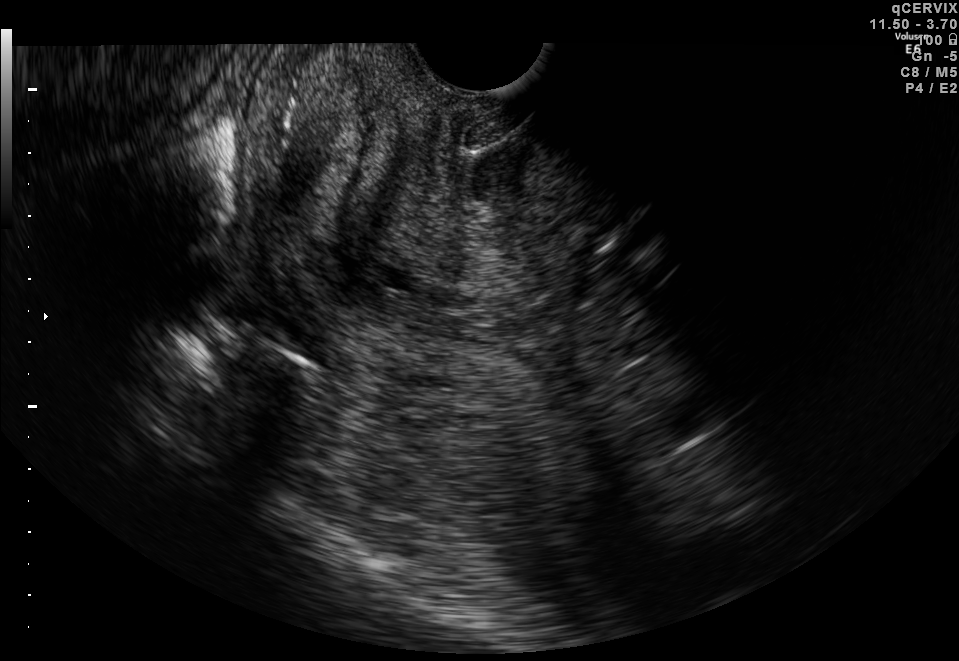
Which standard ultrasound plane is shown: fetal abdomen, fetal brain, fetal femur, fetal thorax, maternal cervix, or other? If it's fetal brain and one of the three standard brain planes (trans-thalamic, trans-cerebellum, trans-ventricular), name which.

Maternal cervix